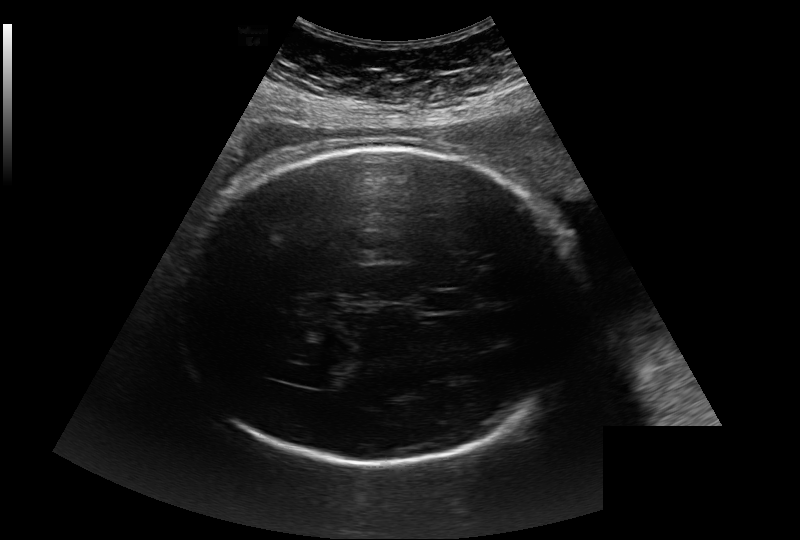
Estimate the fetal head circumference from this 2D ultrasound.

Head circumference: 324.0 mm (image width 227.4 mm).